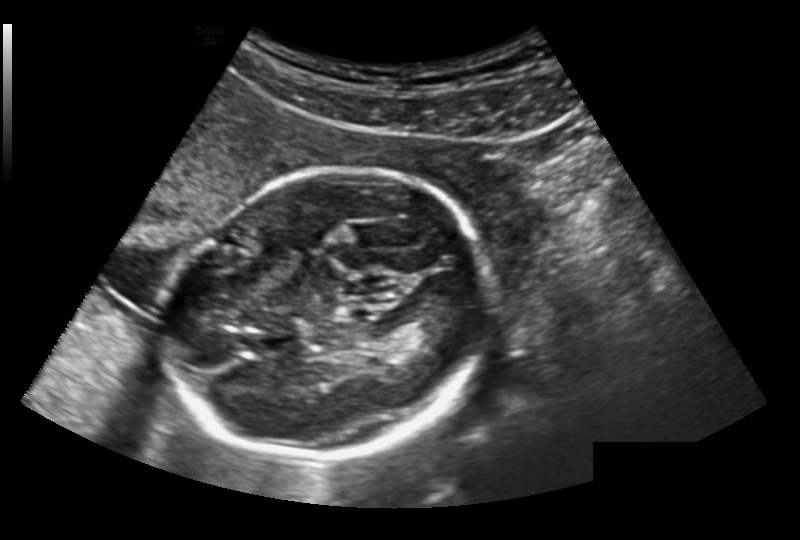
Estimate the fetal head circumference from this 2D ultrasound. Image width: 152.5 mm.

Head circumference: 191.9 mm.